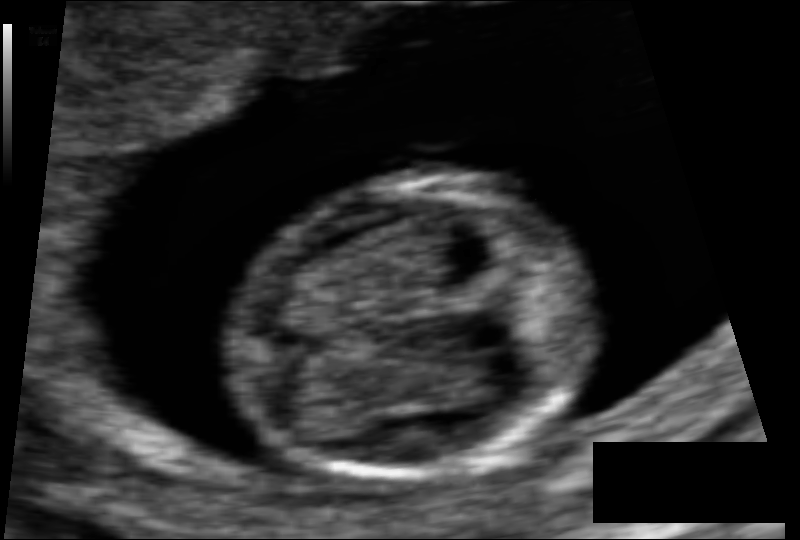
From this fetal ultrasound, estimate the head circumference (image width 51.5 mm).

Head circumference: 69.9 mm.